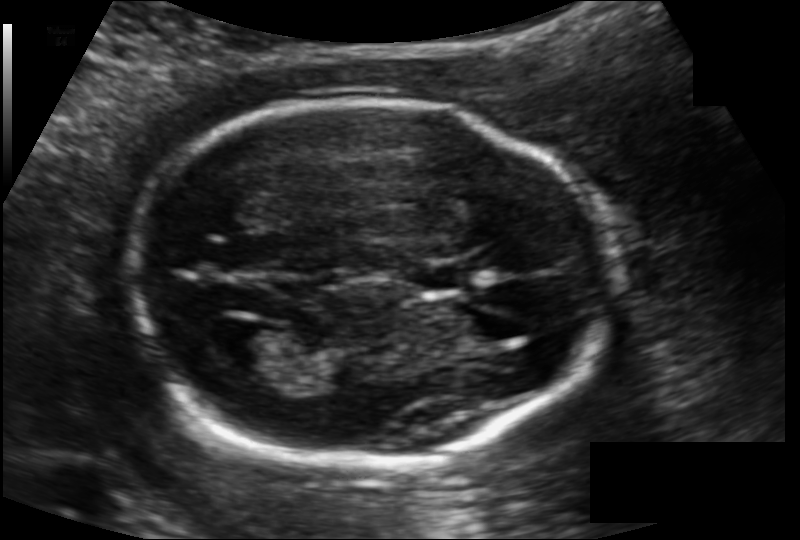
In this fetal head ultrasound, give the bounding box of the cavum septum pellucidum. Image width: 96.5 mm.

[416,261,468,292]